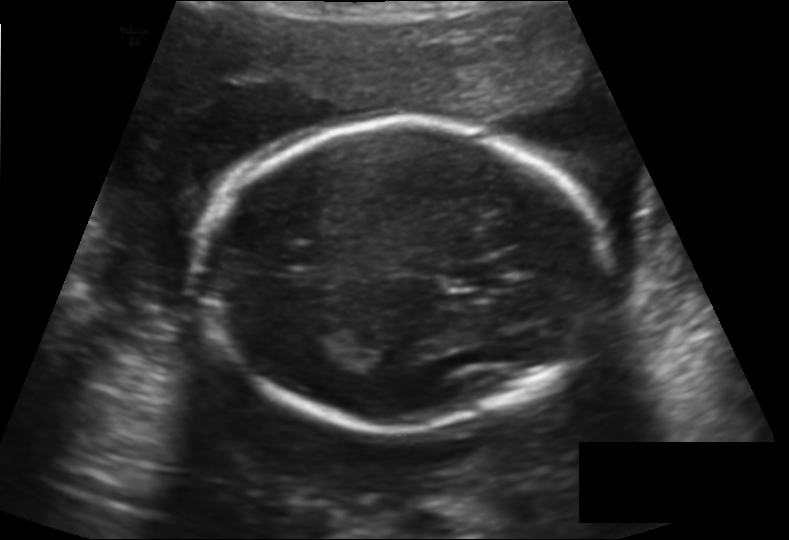
From this fetal ultrasound, estimate the head circumference (image width 124.3 mm).

Head circumference: 184.8 mm.